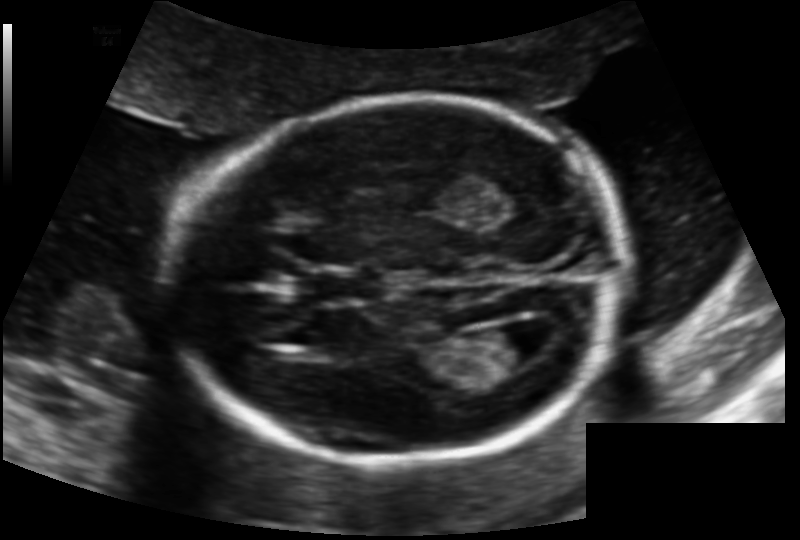
In this fetal head ultrasound, give the bounding box of the cavum septum pellucidum. Image width: 104.9 mm.

[311,269,383,302]